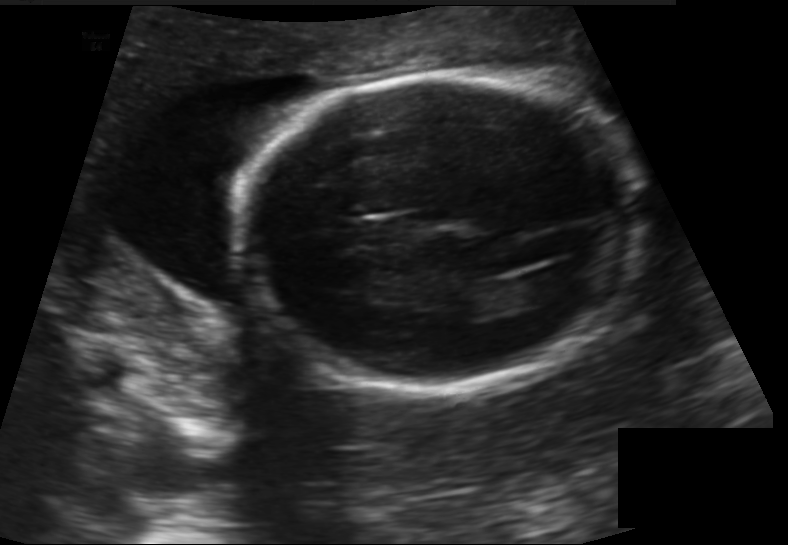
Estimate the fetal head circumference from this 2D ultrasound.

Head circumference: 177.6 mm (image width 122.2 mm).